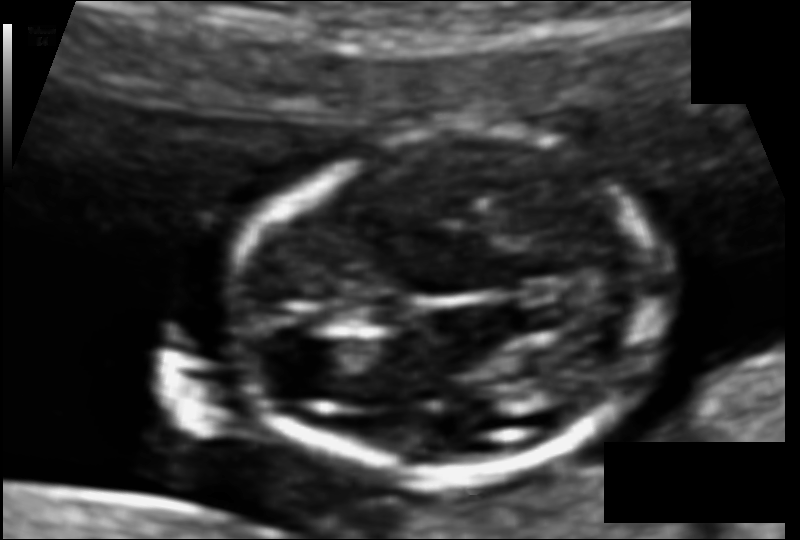
Fetal head ultrasound. Image width: 60.3 mm. Give [x1,y1,x2,y2] bounding boxes for each visible structure among: fetal head, CSP, LV.

Head: [232,132,665,473]